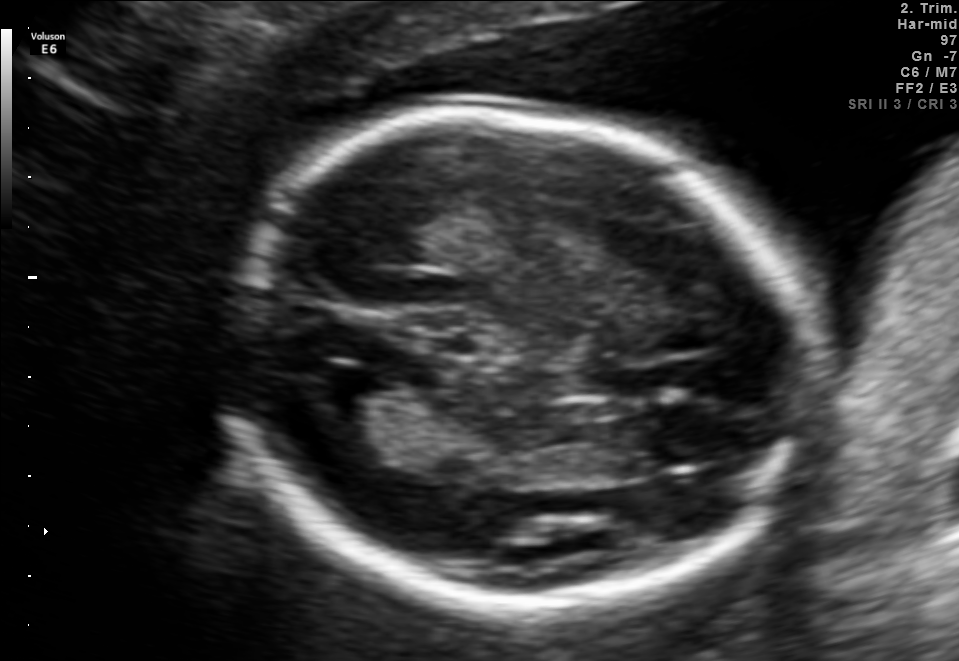
Fetal brain, trans-thalamic plane. Give [x1,y1,x2,y2] bounding boxes for each visible structure among: fetal head, CSP, LV.

Head: [218,113,815,600]
Lateral ventricle: [294,346,395,434]